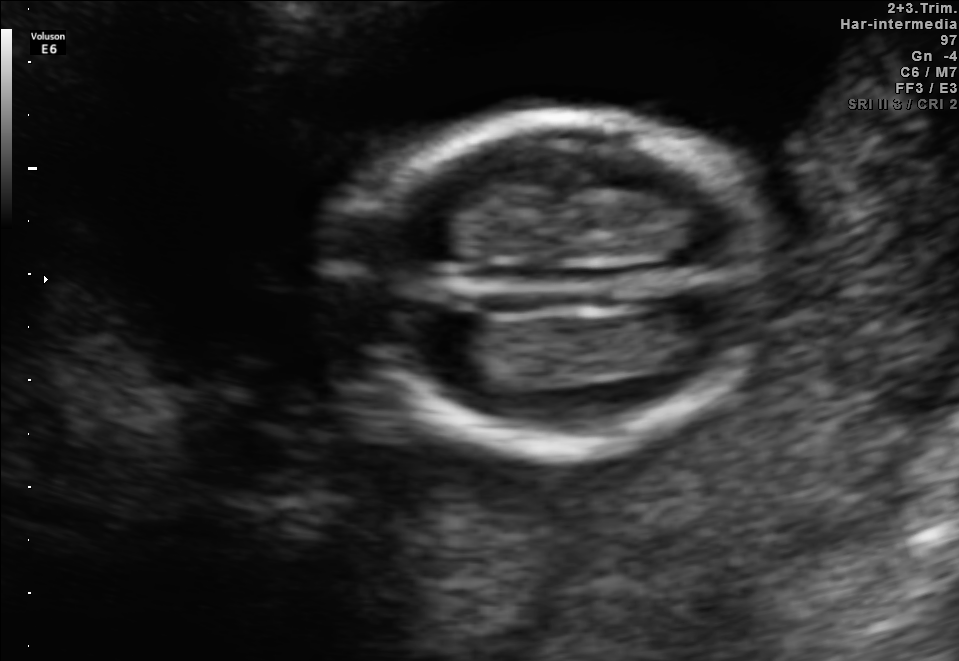
In this fetal brain, trans-thalamic plane, give bounding boxes for the head outline, cavum septum pellucidum (CSP), and lateral ventricle (LV), where visible.

Head: [331,111,778,450]